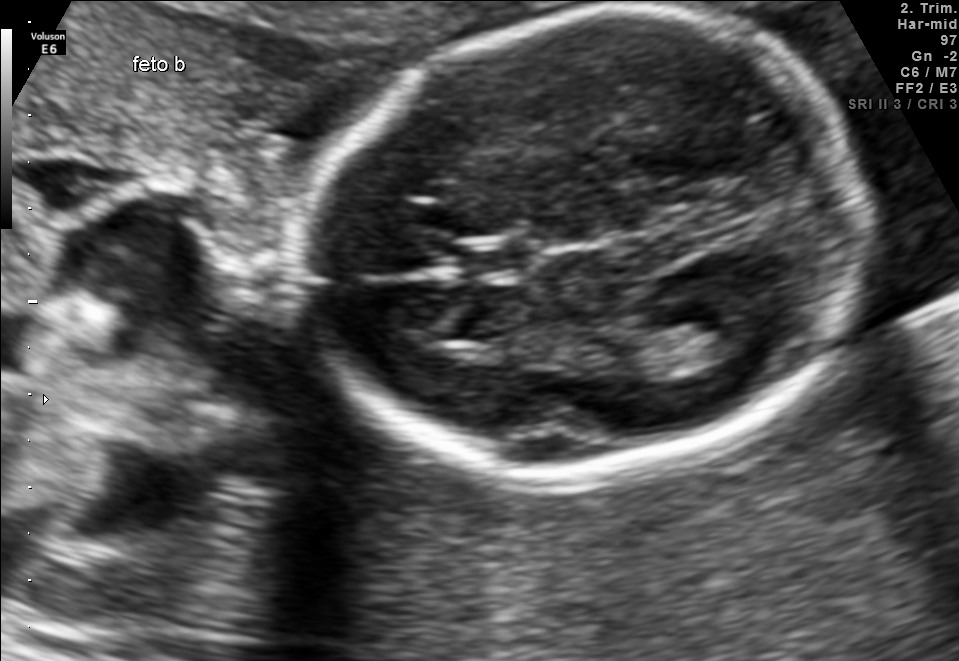
Fetal brain, trans-thalamic plane. Give [x1,y1,x2,y2] bounding boxes for each visible structure among: fetal head, CSP, LV.

Head: [302,16,861,475]
CSP: [464,239,534,278]
Lateral ventricle: [668,306,758,374]